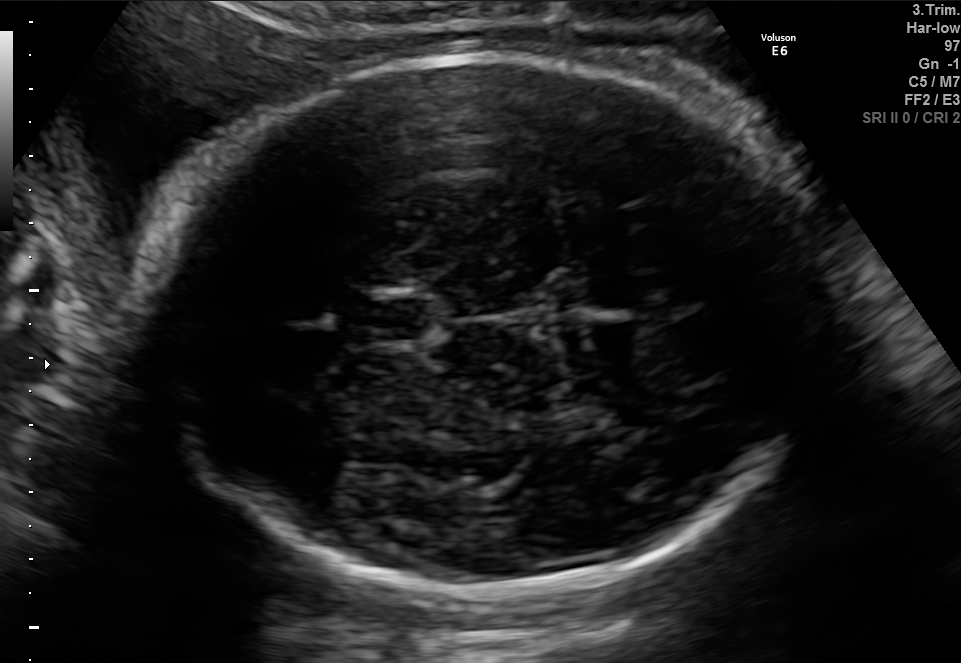
Identify the standard plane in this ultrasound image: fetal abdomen, fetal brain, fetal femur, fetal thorax, maternal cervix, or other. If it's fetal brain and one of the three standard brain planes (trans-thalamic, trans-cerebellum, trans-ventricular), name which.

Fetal brain (trans-thalamic plane)